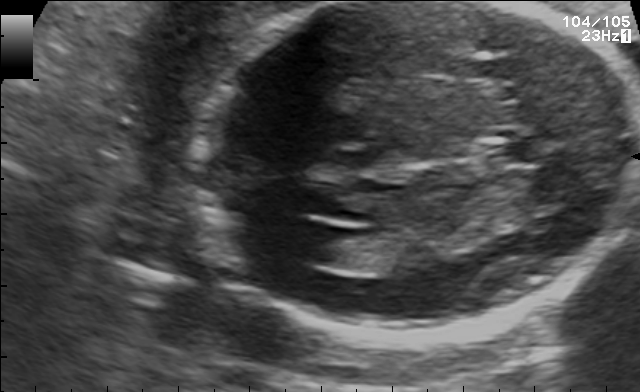
Fetal brain, trans-ventricular plane. Give [x1,y1,x2,y2] bounding boxes for each visible structure among: CSP, LV.

CSP: [486,141,539,165]
Lateral ventricle: [278,215,349,268]